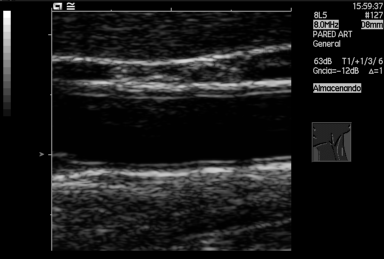
This is a 2D ultrasound frame. Does it show fetal abdomen, fetal brain, fetal femur, fetal thorax, maternal cervix, or other? If it's fetal brain and one of the three standard brain planes (trans-thalamic, trans-cerebellum, trans-ventricular), name which.

Other